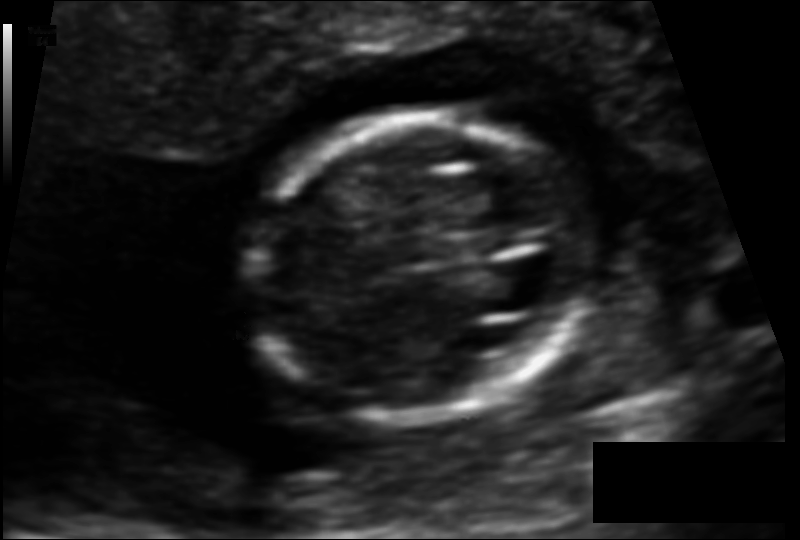
In this fetal head ultrasound, give the bounding box of the fetal head. Image width: 73.5 mm.

[244,114,592,422]